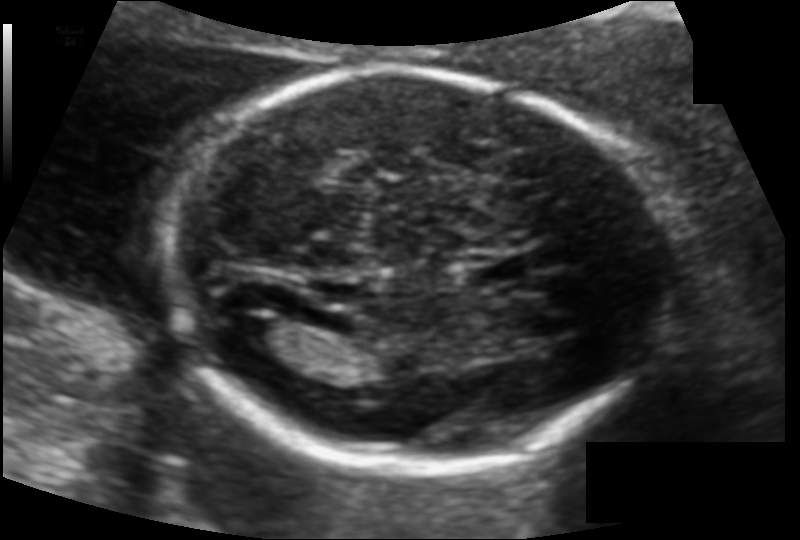
Fetal head ultrasound. Image width: 91.9 mm. Where is the fetal head?

Head bounding box: [164,70,666,465]